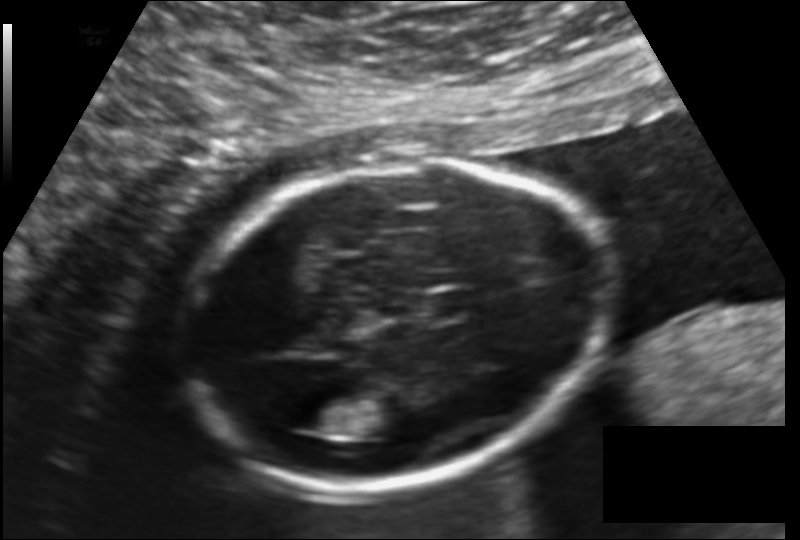
In this fetal head ultrasound, give the bounding box of the fetal head. Image width: 112.0 mm.

[187,158,613,484]